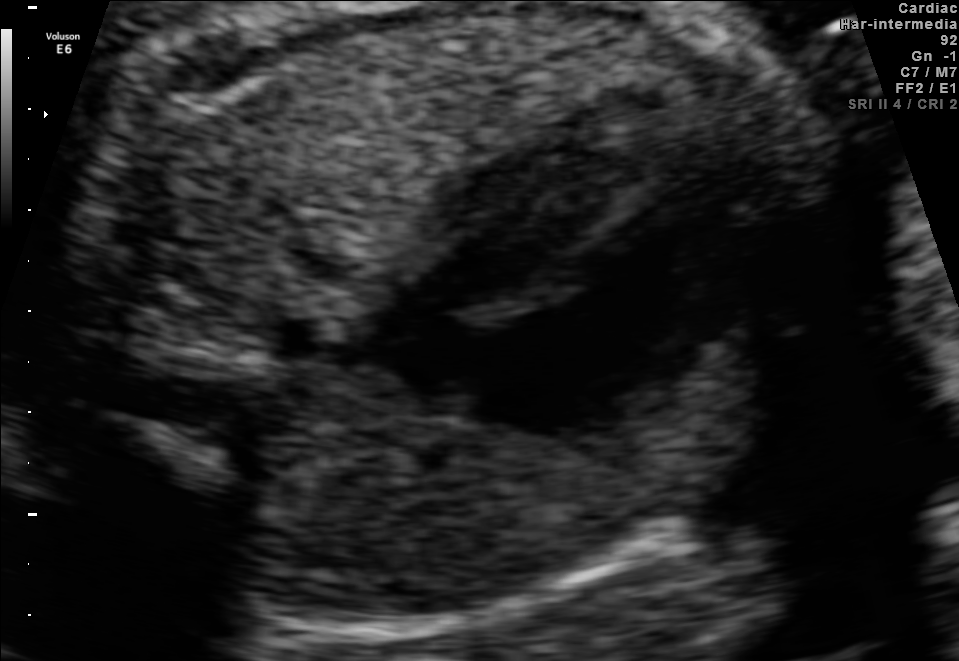
Which standard ultrasound plane is shown: fetal abdomen, fetal brain, fetal femur, fetal thorax, maternal cervix, or other? If it's fetal brain and one of the three standard brain planes (trans-thalamic, trans-cerebellum, trans-ventricular), name which.

Fetal thorax